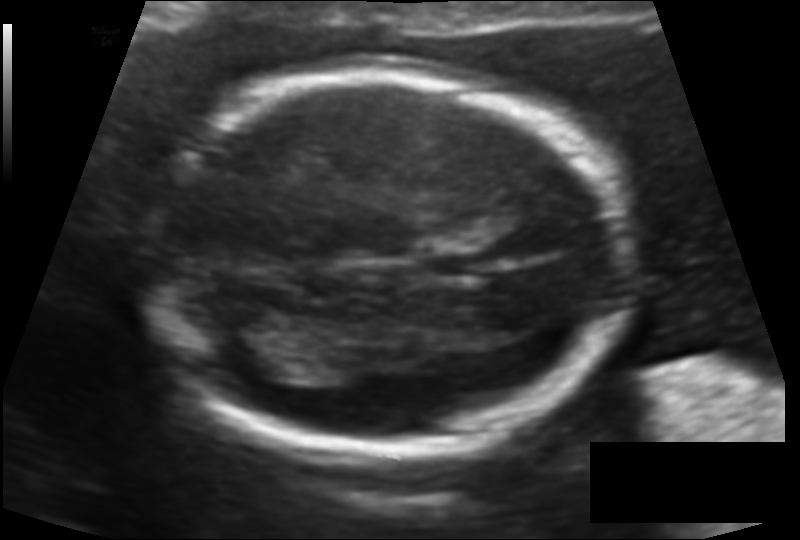
Estimate the fetal head circumference from this 2D ultrasound. Image width: 92.6 mm.

Head circumference: 159.5 mm.